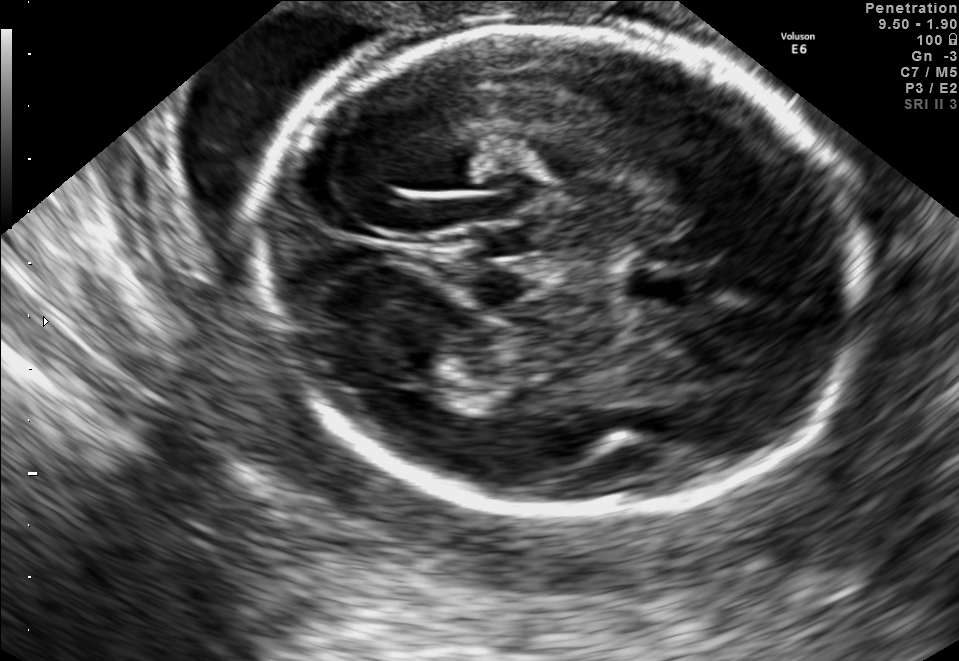
Fetal brain, trans-thalamic plane. Where is the lateral ventricle?

Lateral ventricle bounding box: [386,359,470,413]